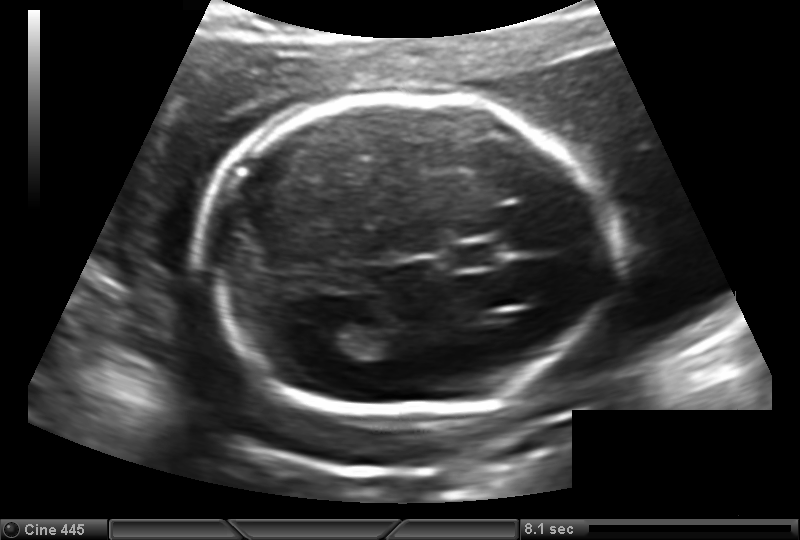
In this fetal head ultrasound, give bounding boxes for the head outline, cavum septum pellucidum (CSP), and lateral ventricle (LV), where visible. Image width: 119.4 mm.

Head: [208,94,607,415]
CSP: [446,238,504,272]
Lateral ventricle: [315,320,367,358]